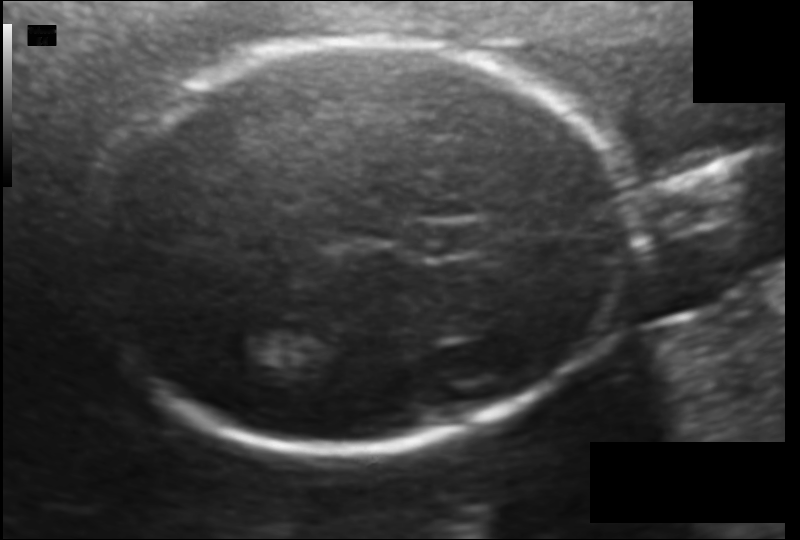
Fetal head ultrasound. Image width: 90.8 mm. Locate the fetal head and, if visible, the cavum septum pellucidum (CSP) and lateral ventricle (LV). Give bounding boxes as [x1,y1,x2,y2].

Head: [85,40,626,449]
CSP: [414,217,487,261]
Lateral ventricle: [226,329,295,368]